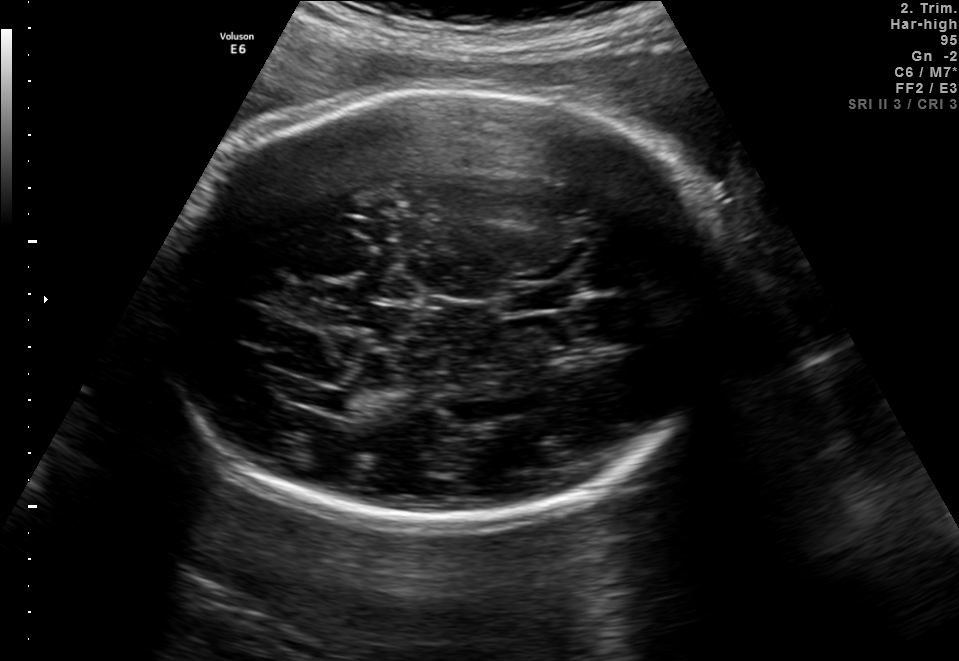
Classify this ultrasound image as one of these — fetal abdomen, fetal brain, fetal femur, fetal thorax, maternal cervix, or other. If it's fetal brain and one of the three standard brain planes (trans-thalamic, trans-cerebellum, trans-ventricular), name which.

Fetal brain (trans-thalamic plane)